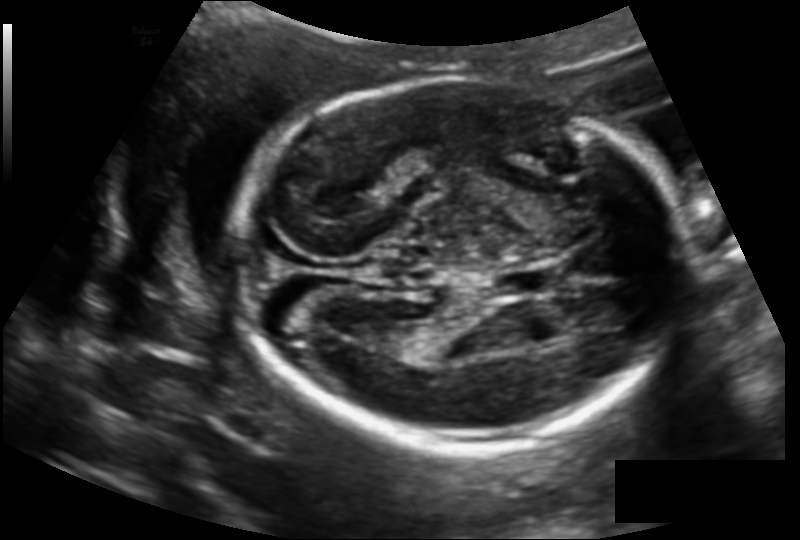
Fetal head ultrasound. Image width: 116.1 mm. Locate the fetal head.

Head: [236,78,682,448]